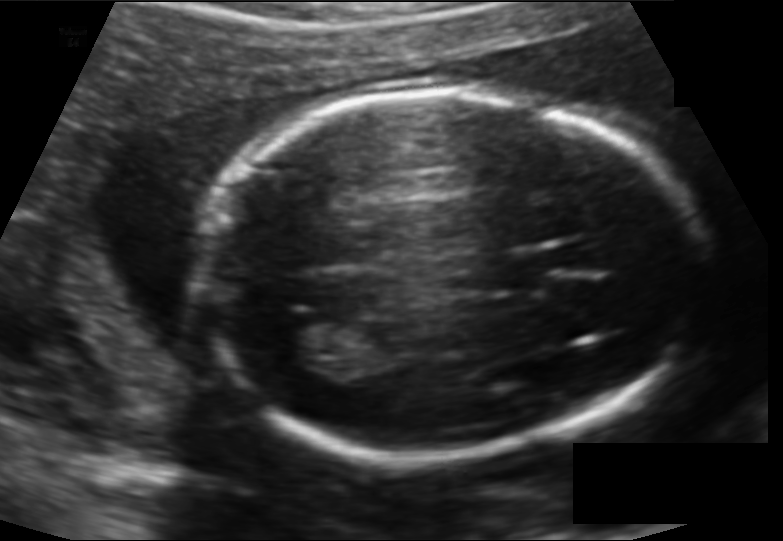
In this fetal head ultrasound, give the bounding box of the fetal head. Image width: 100.2 mm.

[191,92,698,455]